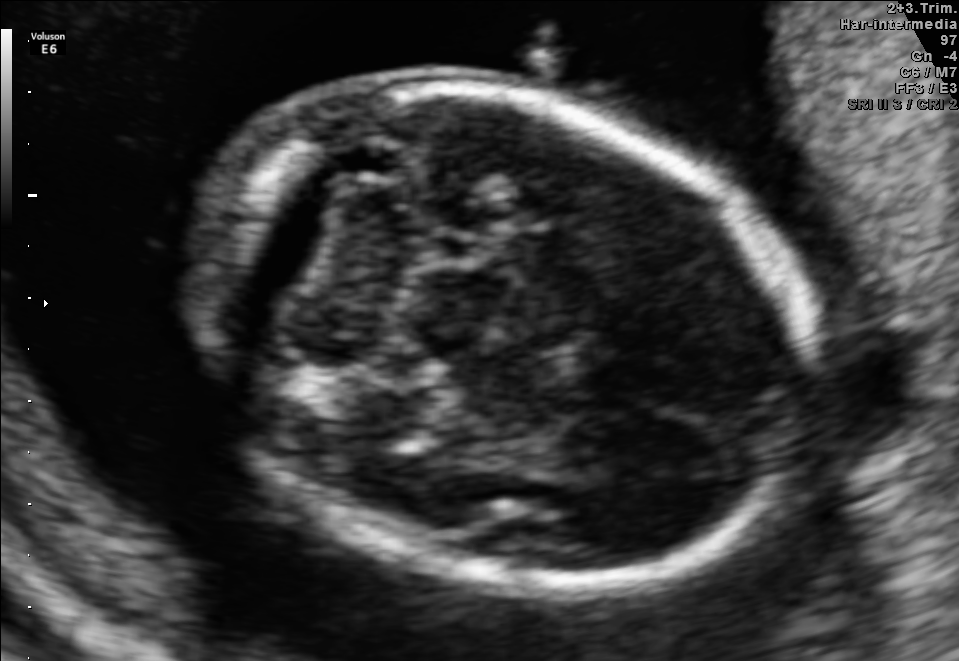
In this fetal brain, trans-cerebellum plane, give the bounding box of the fetal head.

[195,82,804,597]